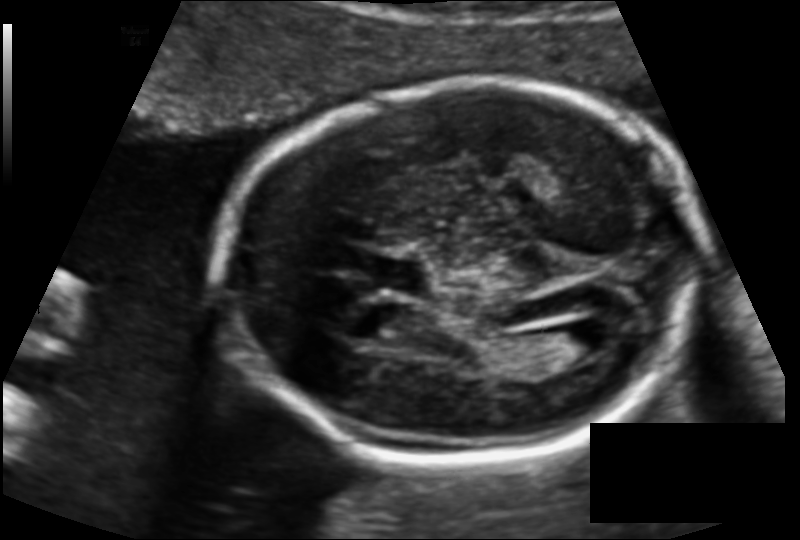
In this fetal head ultrasound, give bounding boxes for the head outline, cavum septum pellucidum (CSP), and lateral ventricle (LV), where visible. Image width: 99.5 mm.

Head: [219,86,700,462]
CSP: [361,254,427,295]
Lateral ventricle: [542,320,618,371]